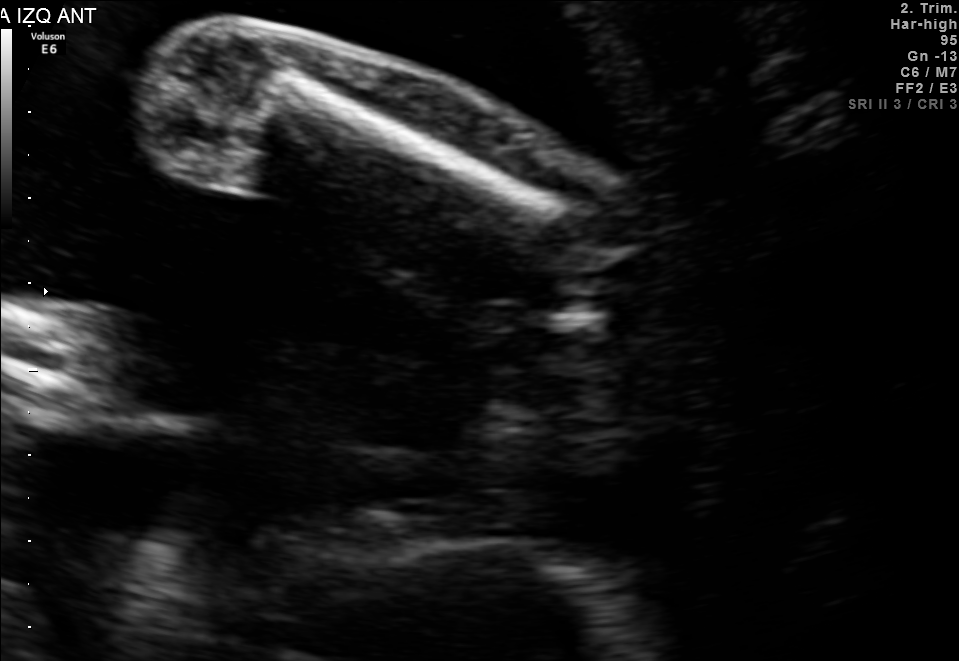
Identify the standard plane in this ultrasound image: fetal abdomen, fetal brain, fetal femur, fetal thorax, maternal cervix, or other. If it's fetal brain and one of the three standard brain planes (trans-thalamic, trans-cerebellum, trans-ventricular), name which.

Fetal femur